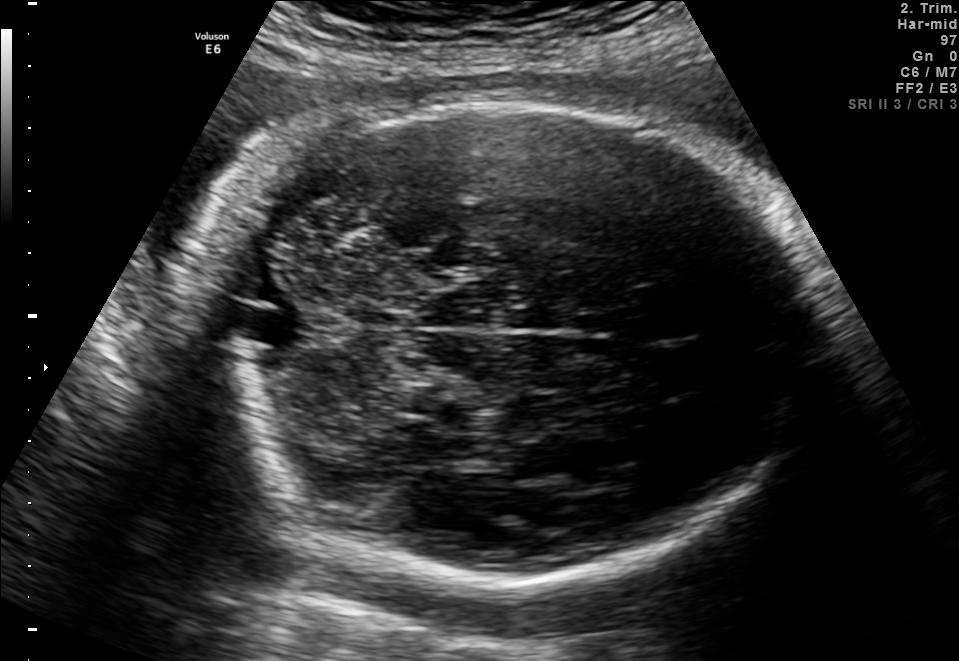
Fetal brain, trans-cerebellum plane. Give [x1,y1,x2,y2] bounding boxes for each visible structure among: fetal head, CSP, LV.

Head: [179,99,816,576]